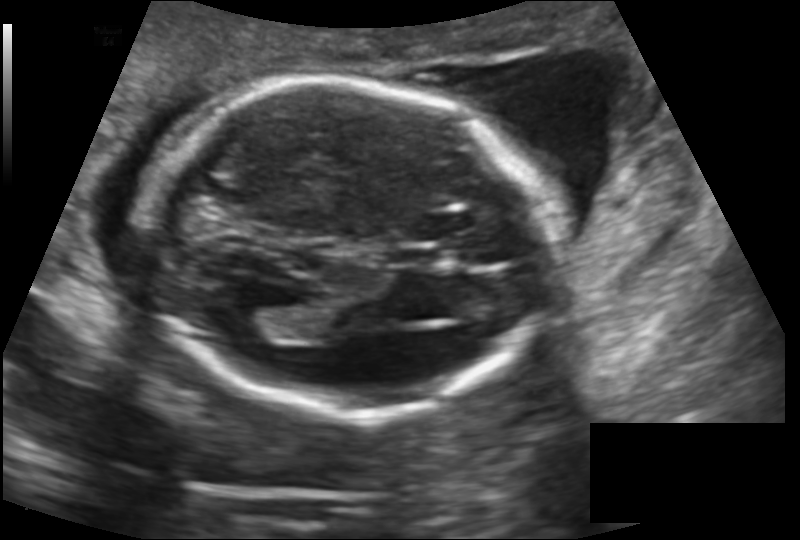
In this fetal head ultrasound, give the bounding box of the fetal head. Image width: 116.4 mm.

[141,80,547,414]